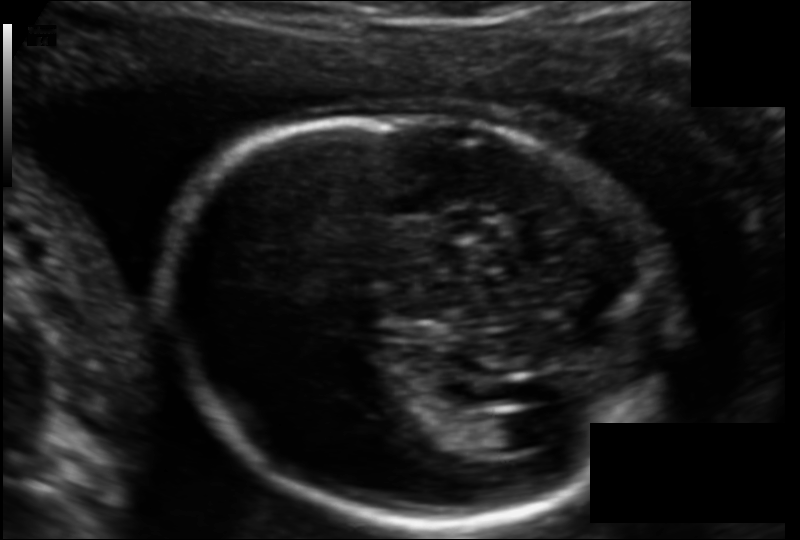
Fetal head ultrasound. Image width: 98.5 mm. Locate the lateral ventricle.

Lateral ventricle: [472,413,540,454]